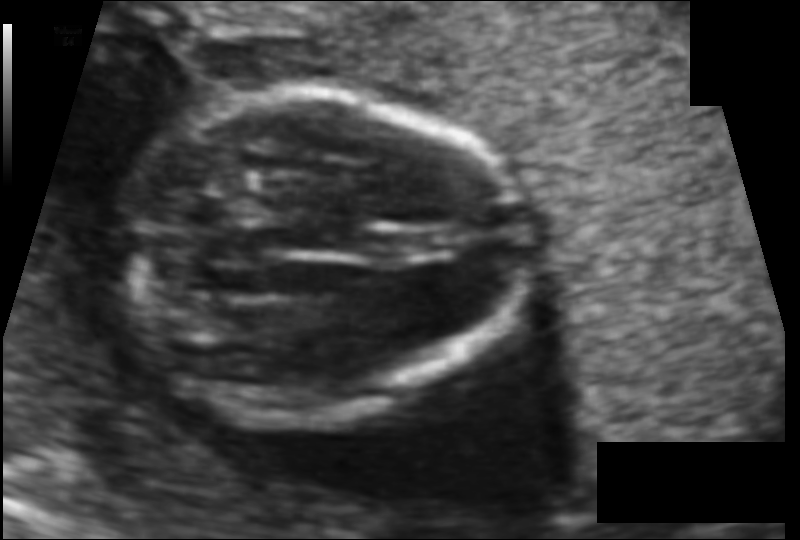
What is the fetal head circumference? Image width is 71.6 mm.

104.3 mm